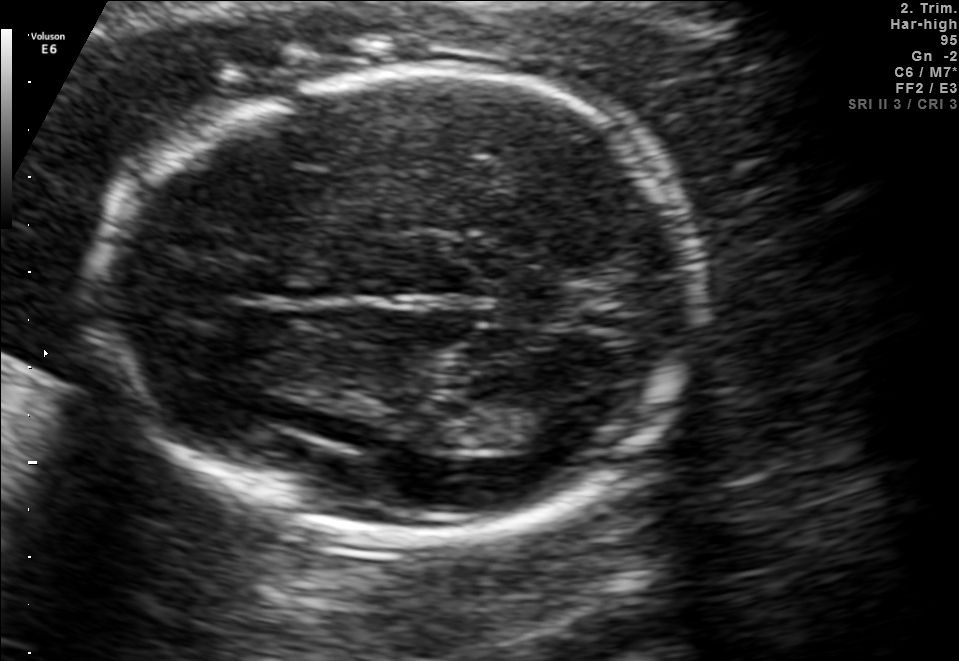
In this fetal brain, trans-thalamic plane, give the bounding box of the fetal head.

[117,68,700,531]